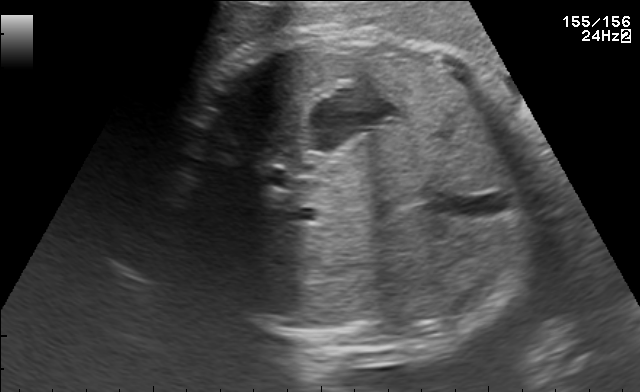
Classify this ultrasound image as one of these — fetal abdomen, fetal brain, fetal femur, fetal thorax, maternal cervix, or other. If it's fetal brain and one of the three standard brain planes (trans-thalamic, trans-cerebellum, trans-ventricular), name which.

Fetal abdomen